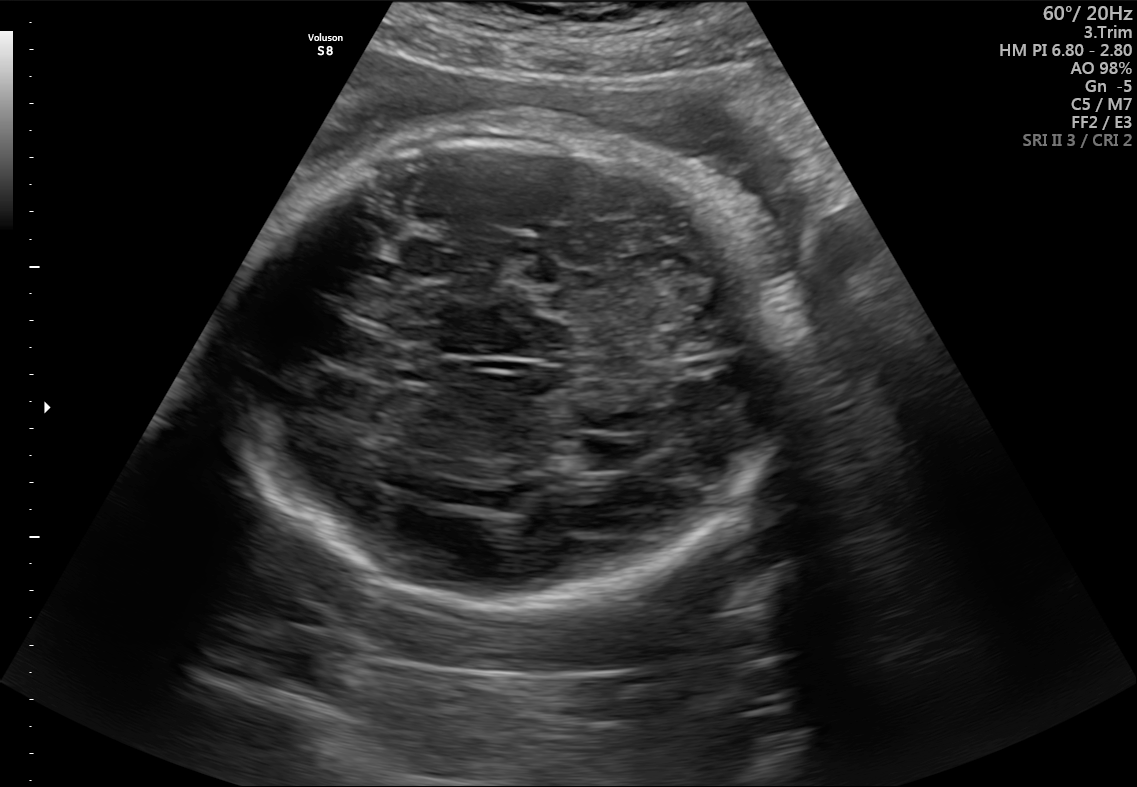
Fetal brain, trans-thalamic plane. Locate the fetal head.

Head: [221,130,798,605]